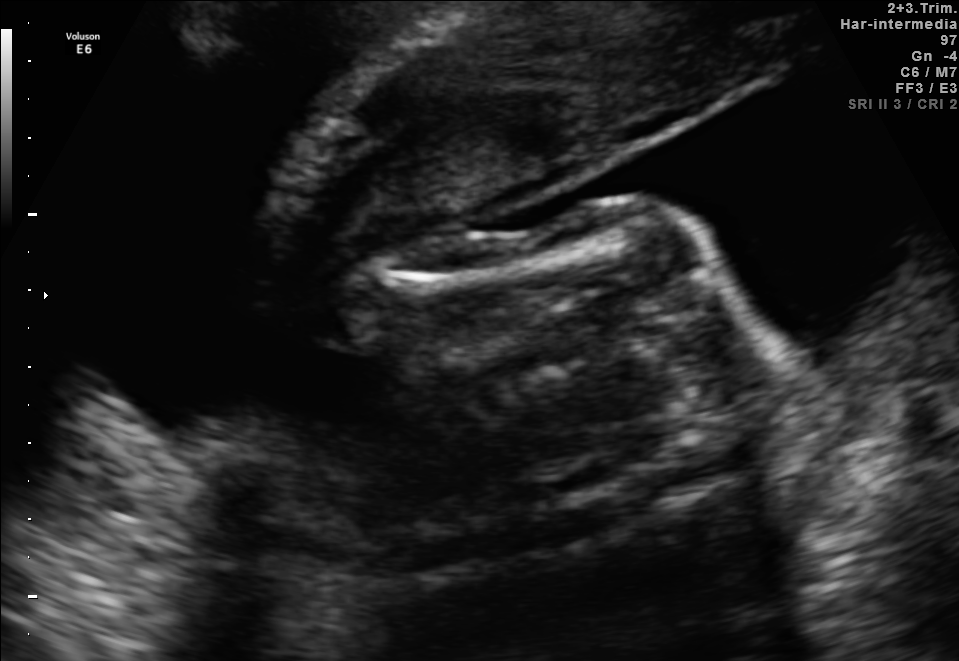
Which standard ultrasound plane is shown: fetal abdomen, fetal brain, fetal femur, fetal thorax, maternal cervix, or other? If it's fetal brain and one of the three standard brain planes (trans-thalamic, trans-cerebellum, trans-ventricular), name which.

Other